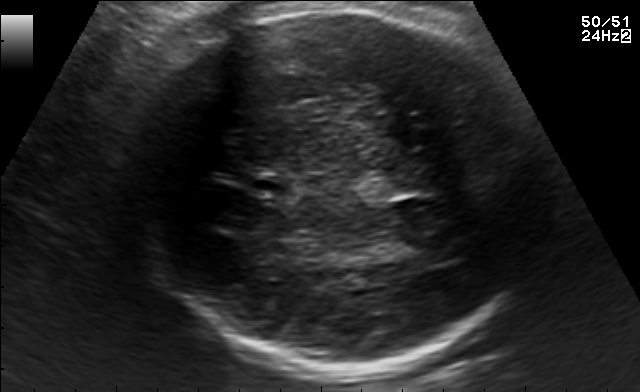
In this fetal brain, trans-thalamic plane, give the bounding box of the cavum septum pellucidum.

[251,175,290,195]